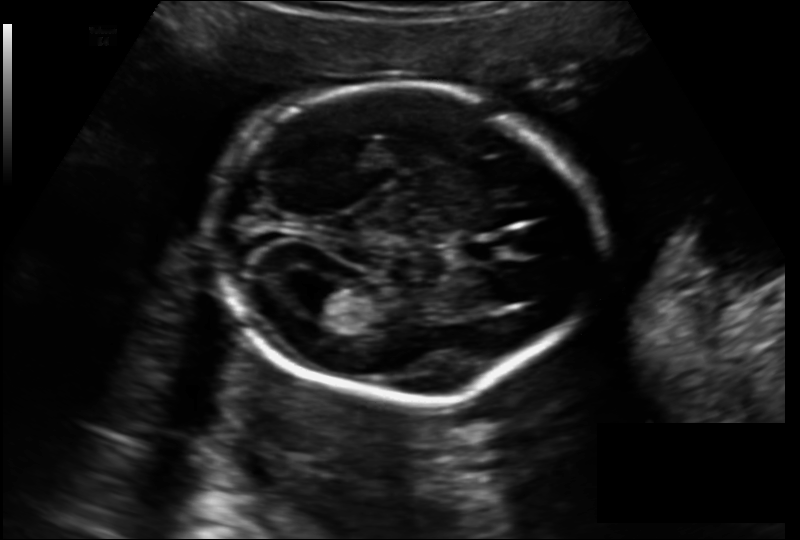
Fetal head ultrasound. Image width: 125.9 mm. Where is the lateral ventricle?

Lateral ventricle bounding box: [280,264,355,329]